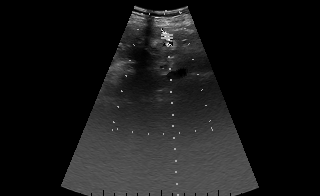
This is a 2D ultrasound frame. Does it show fetal abdomen, fetal brain, fetal femur, fetal thorax, maternal cervix, or other? If it's fetal brain and one of the three standard brain planes (trans-thalamic, trans-cerebellum, trans-ventricular), name which.

Other